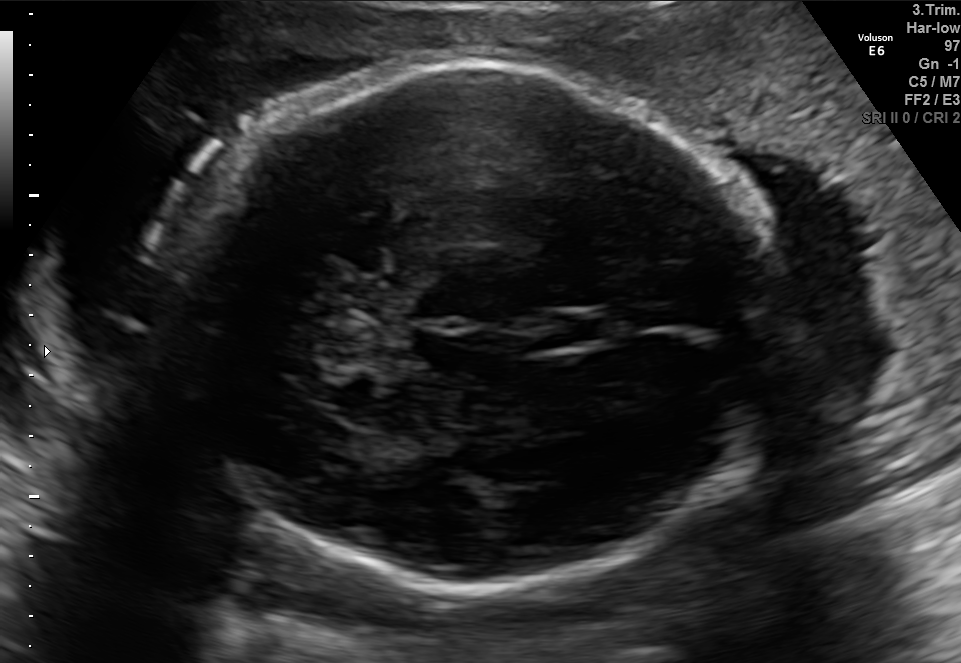
Classify this ultrasound image as one of these — fetal abdomen, fetal brain, fetal femur, fetal thorax, maternal cervix, or other. If it's fetal brain and one of the three standard brain planes (trans-thalamic, trans-cerebellum, trans-ventricular), name which.

Fetal brain (trans-thalamic plane)